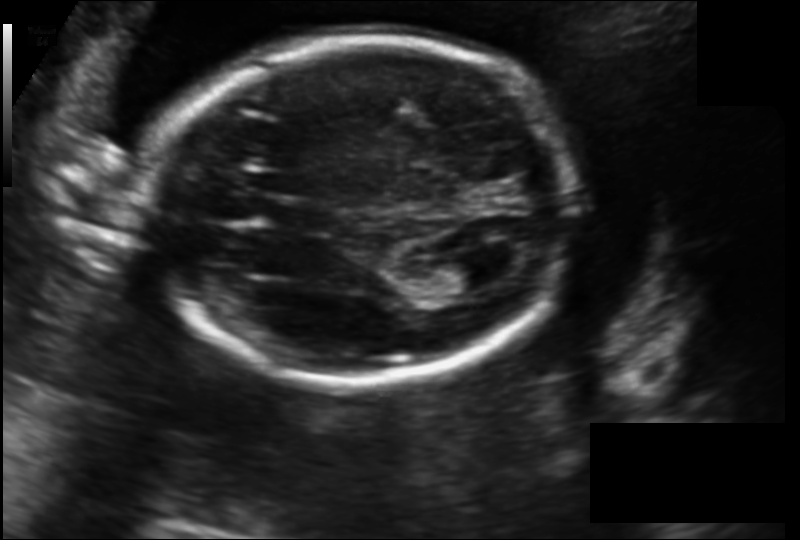
In this fetal head ultrasound, give the bounding box of the fetal head. Image width: 121.4 mm.

[147,38,573,381]